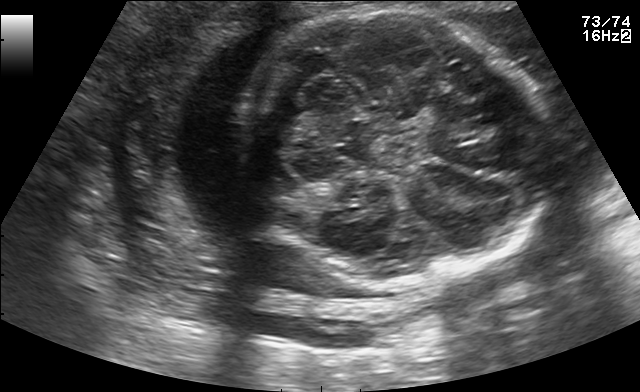
Which standard ultrasound plane is shown: fetal abdomen, fetal brain, fetal femur, fetal thorax, maternal cervix, or other? If it's fetal brain and one of the three standard brain planes (trans-thalamic, trans-cerebellum, trans-ventricular), name which.

Fetal brain (trans-thalamic plane)